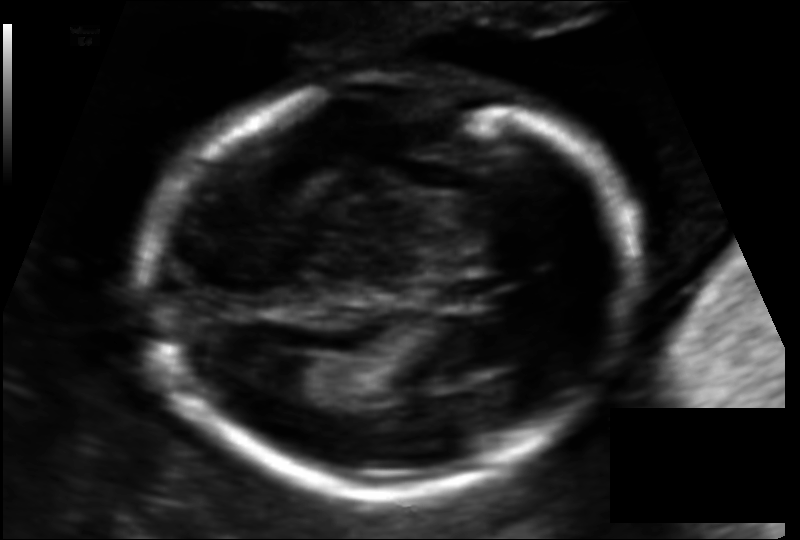
Measure the fetal head circumference shown in this ultrasound image. Image width: 92.3 mm.

Head circumference: 170.9 mm.